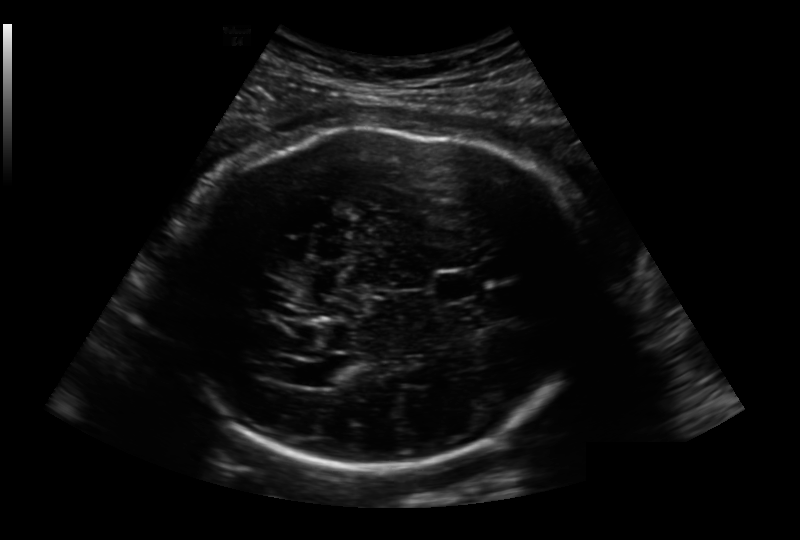
Fetal head ultrasound. Image width: 188.6 mm. Give [x1,y1,x2,y2] bounding boxes for each visible structure among: fetal head, CSP, LV.

Head: [174,125,596,469]
CSP: [432,264,488,305]
Lateral ventricle: [310,364,352,386]